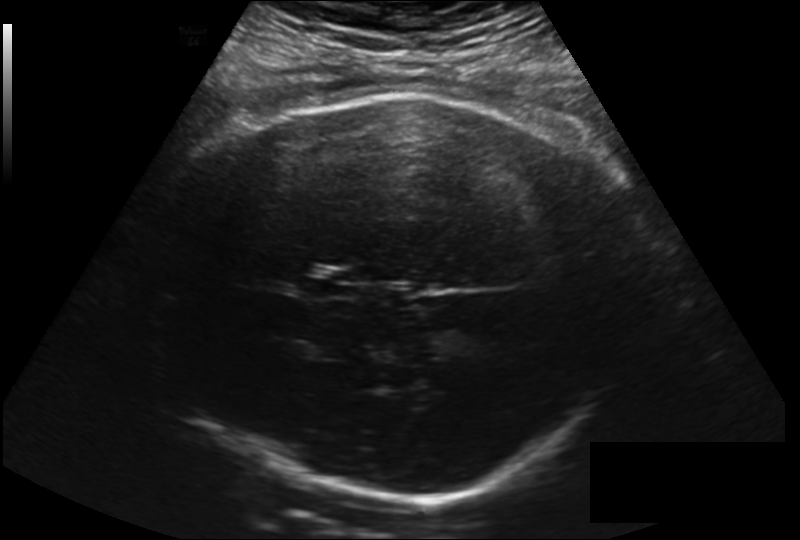
From this fetal ultrasound, estimate the head circumference (image width 179.8 mm).

Head circumference: 327.9 mm.